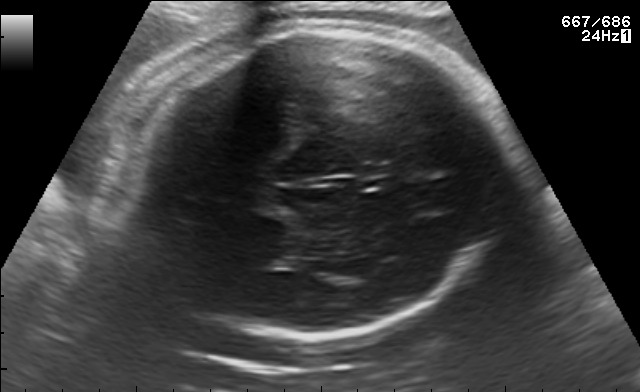
Fetal brain, trans-thalamic plane. Where is the fetal head?

Head bounding box: [119,26,508,336]